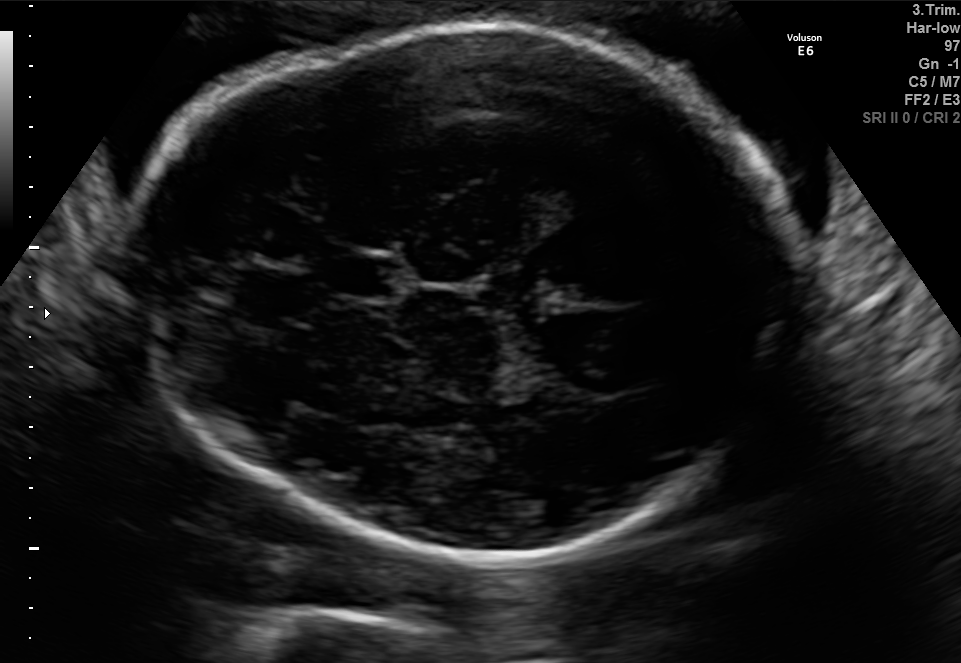
In this fetal brain, trans-thalamic plane, give the bounding box of the fetal head.

[121,24,800,561]